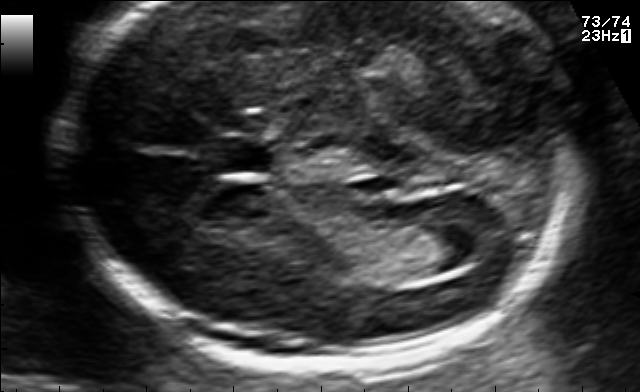
Fetal brain, trans-ventricular plane. Locate the lateral ventricle.

Lateral ventricle: [423,206,514,273]